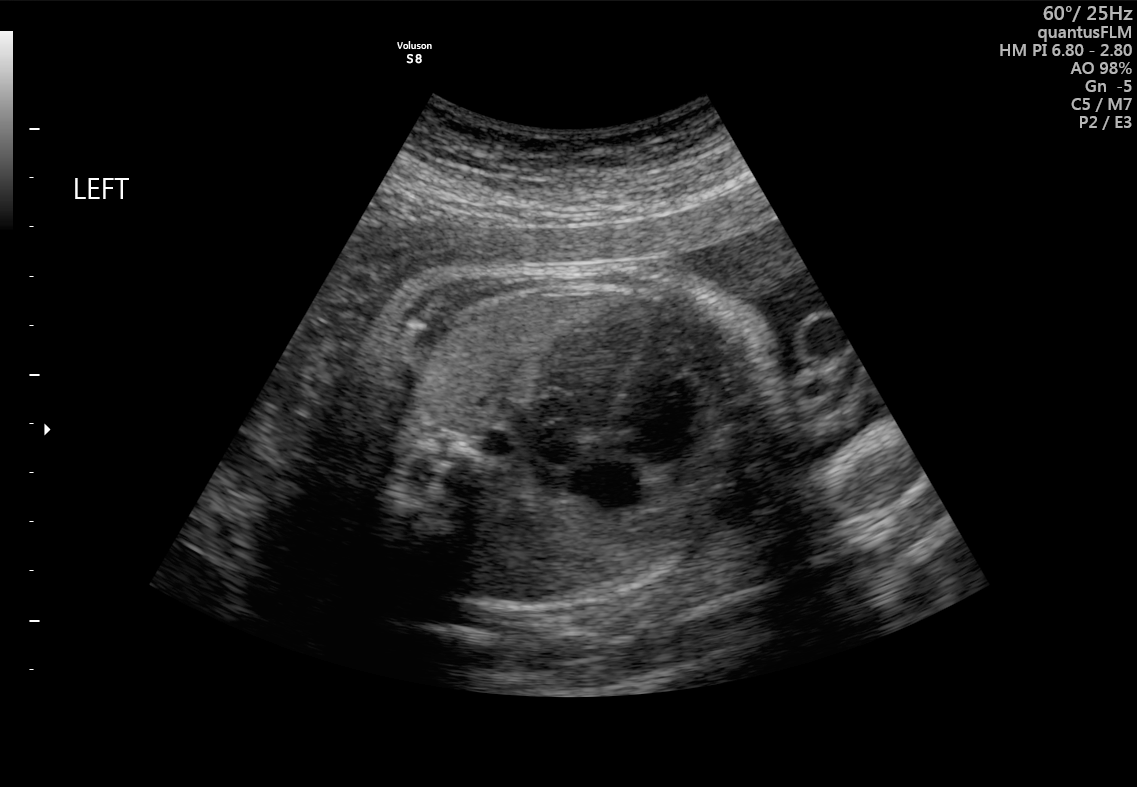
Which standard ultrasound plane is shown: fetal abdomen, fetal brain, fetal femur, fetal thorax, maternal cervix, or other? If it's fetal brain and one of the three standard brain planes (trans-thalamic, trans-cerebellum, trans-ventricular), name which.

Fetal thorax